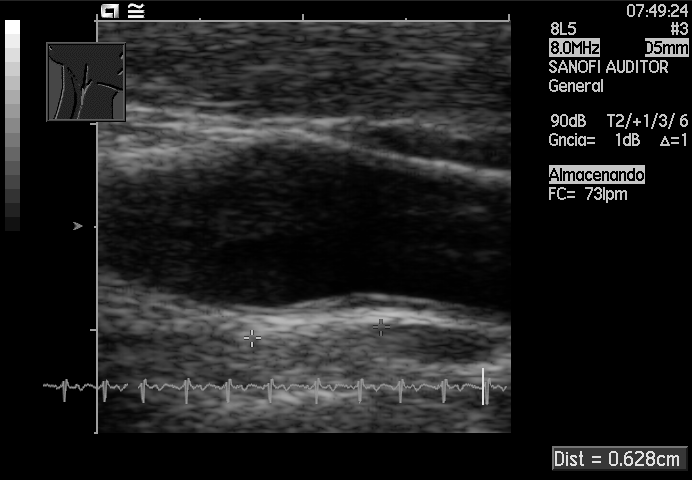
This is a 2D ultrasound frame. Does it show fetal abdomen, fetal brain, fetal femur, fetal thorax, maternal cervix, or other? If it's fetal brain and one of the three standard brain planes (trans-thalamic, trans-cerebellum, trans-ventricular), name which.

Other